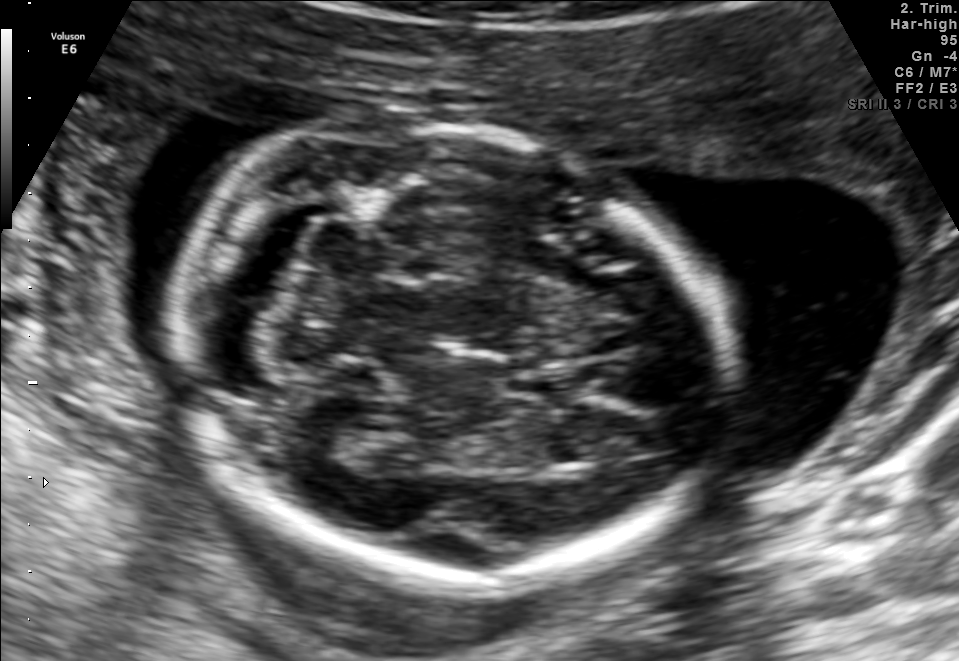
Fetal brain, trans-cerebellum plane. Locate the fetal head.

Head: [173,121,732,584]